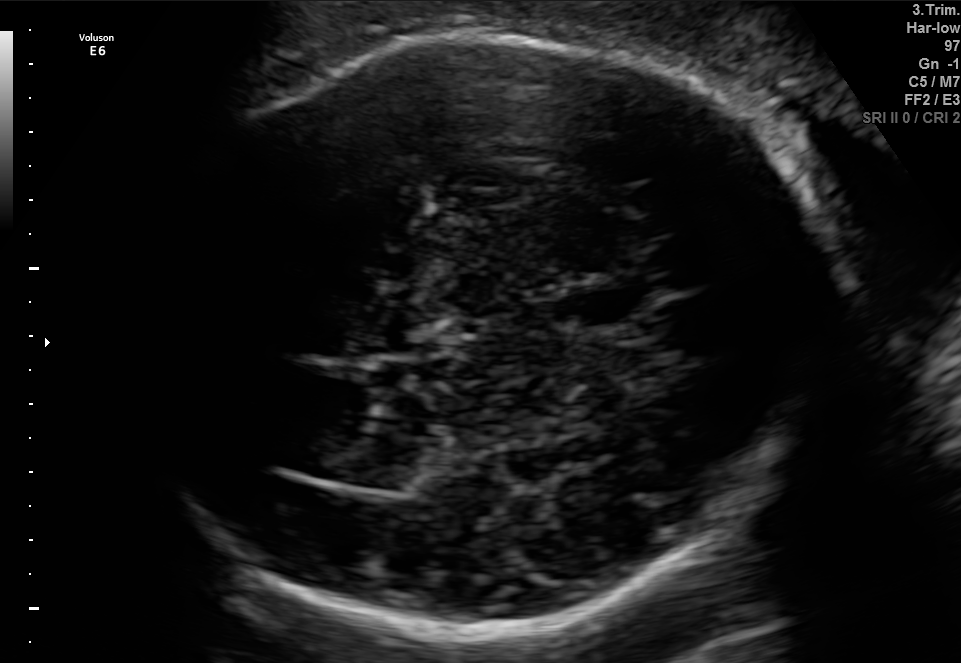
Fetal brain, trans-thalamic plane. Locate the fetal head.

Head: [140,33,831,634]